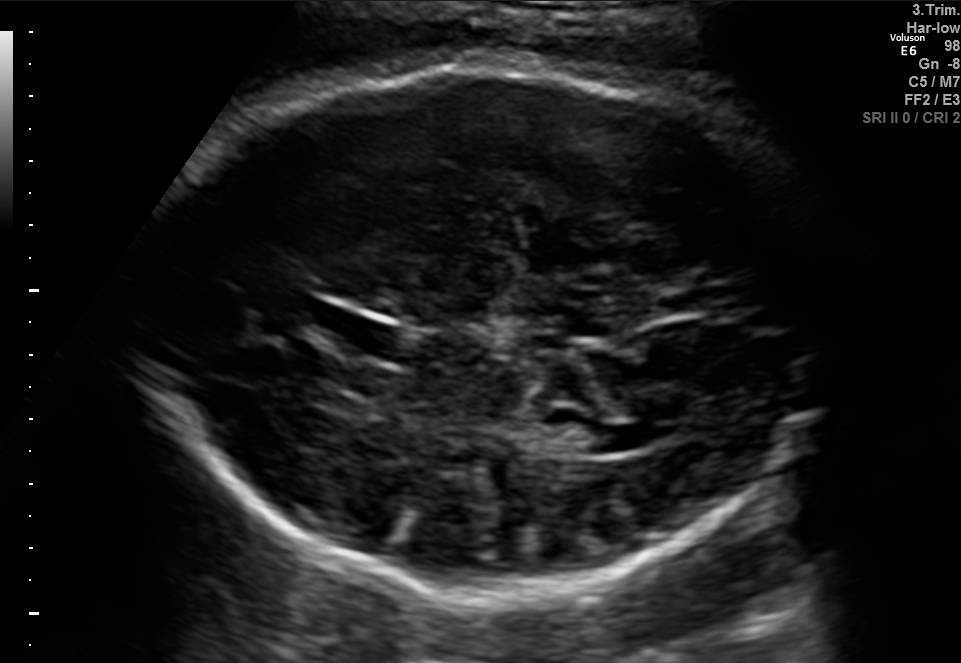
In this fetal brain, trans-thalamic plane, give the bounding box of the lateral ventricle.

[535,420,618,454]